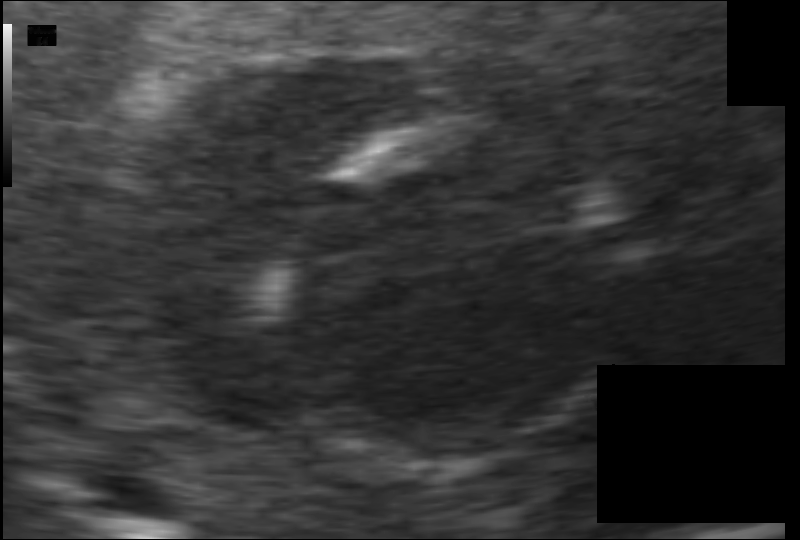
What is the fetal head circumference? Image width is 55.7 mm.

80.8 mm